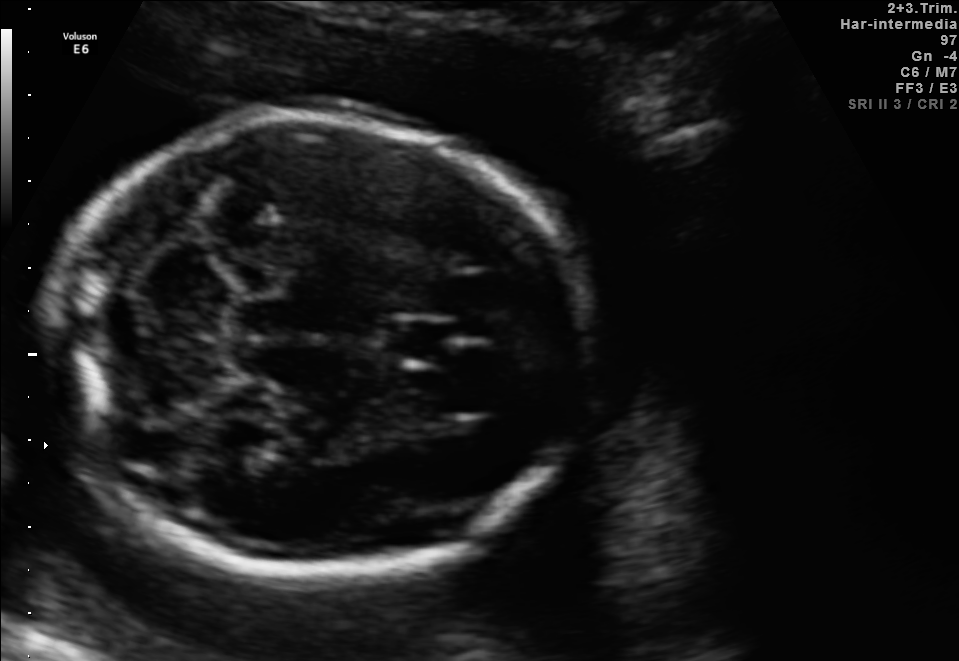
Fetal brain, trans-cerebellum plane. Locate the fetal head and, if visible, the cavum septum pellucidum (CSP) and lateral ventricle (LV). Give bounding boxes as [x1,y1,x2,y2].

Head: [56,115,589,584]
CSP: [382,316,451,366]